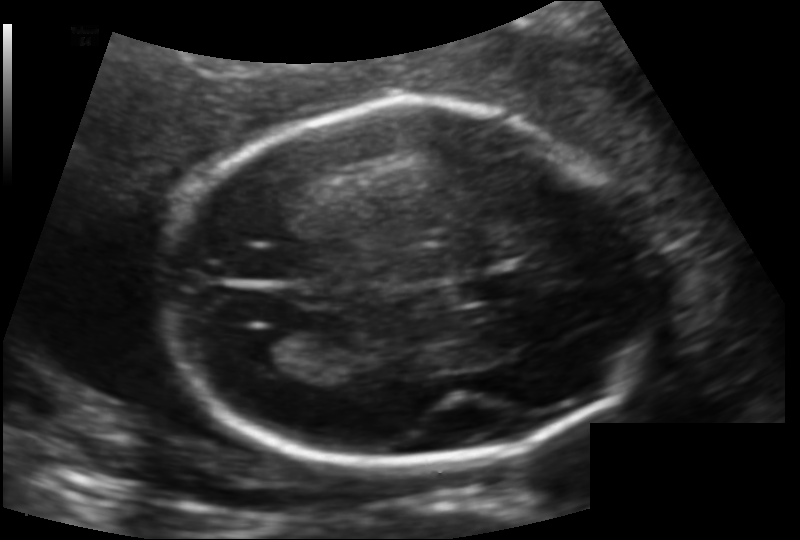
Fetal head ultrasound. Image width: 106.2 mm. Locate the fetal head and, if visible, the cavum septum pellucidum (CSP) and lateral ventricle (LV). Give bounding boxes as [x1,y1,x2,y2].

Head: [156,107,654,464]
CSP: [457,269,529,305]
Lateral ventricle: [228,325,298,371]